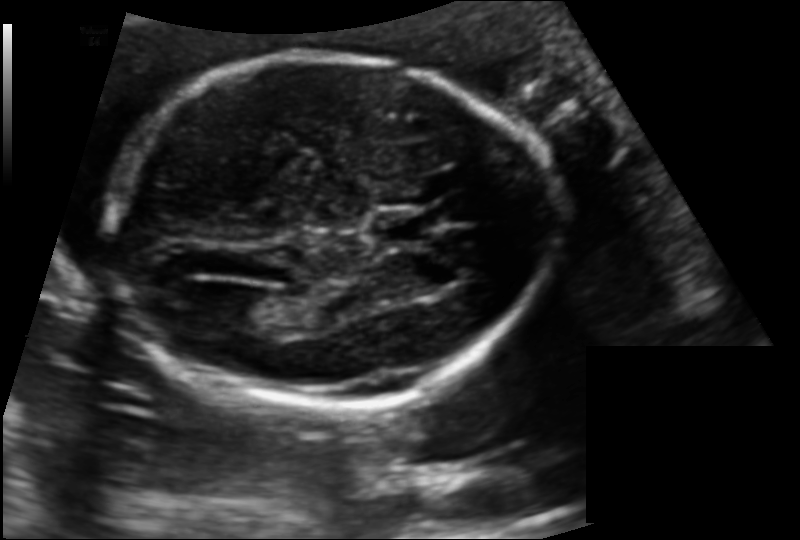
Measure the fetal head circumference shown in this ultrasound image. Image width: 105.8 mm.

Head circumference: 171.7 mm.